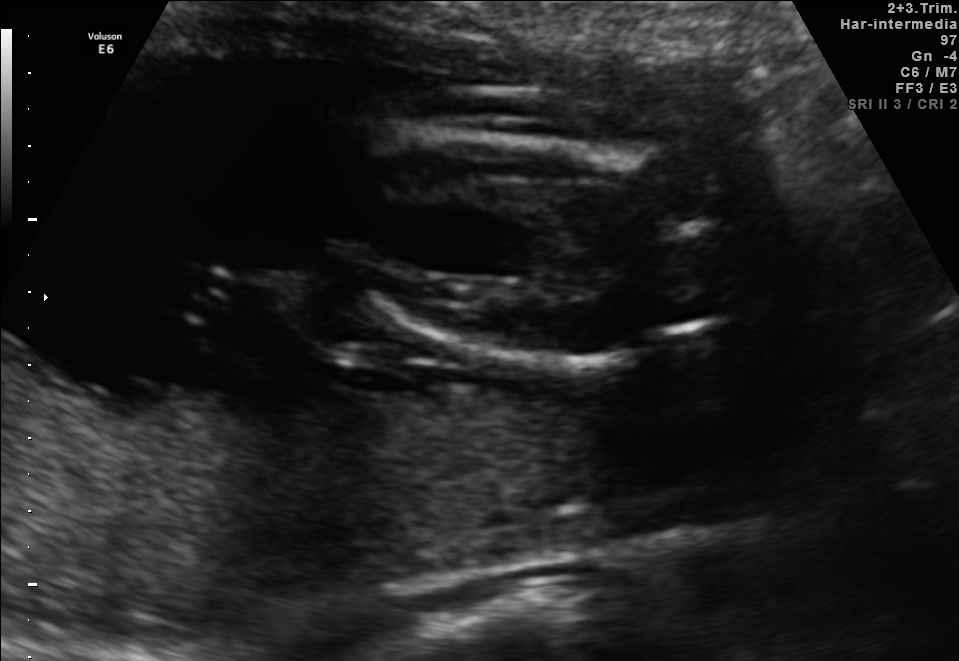
This is a 2D ultrasound frame. Does it show fetal abdomen, fetal brain, fetal femur, fetal thorax, maternal cervix, or other? If it's fetal brain and one of the three standard brain planes (trans-thalamic, trans-cerebellum, trans-ventricular), name which.

Fetal femur